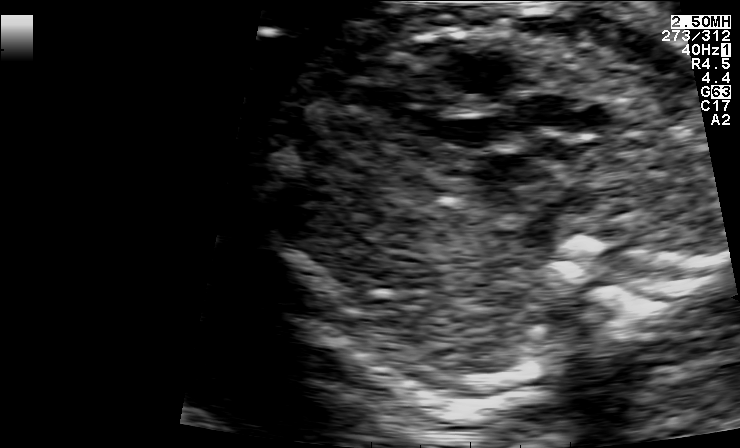
Classify this ultrasound image as one of these — fetal abdomen, fetal brain, fetal femur, fetal thorax, maternal cervix, or other. If it's fetal brain and one of the three standard brain planes (trans-thalamic, trans-cerebellum, trans-ventricular), name which.

Other